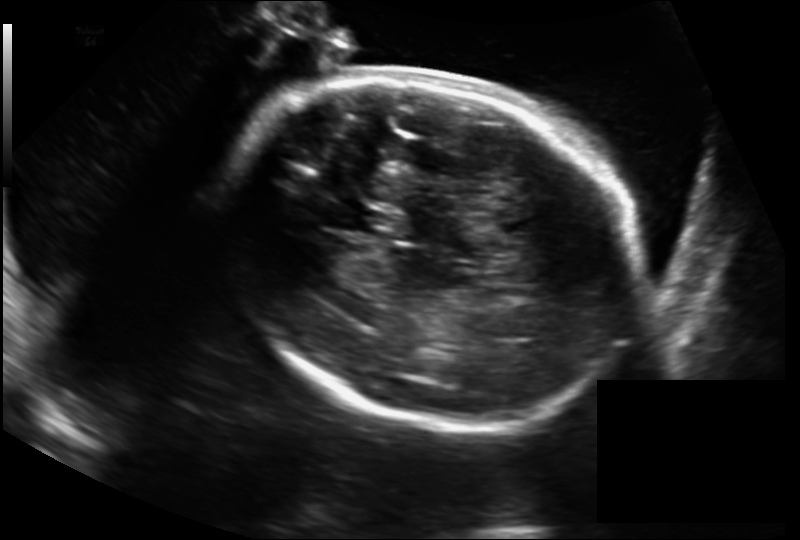
Fetal head ultrasound. Image width: 169.0 mm. Locate the fetal head and, if visible, the cavum septum pellucidum (CSP) and lateral ventricle (LV). Give bounding boxes as [x1,y1,x2,y2].

Head: [216,78,639,423]